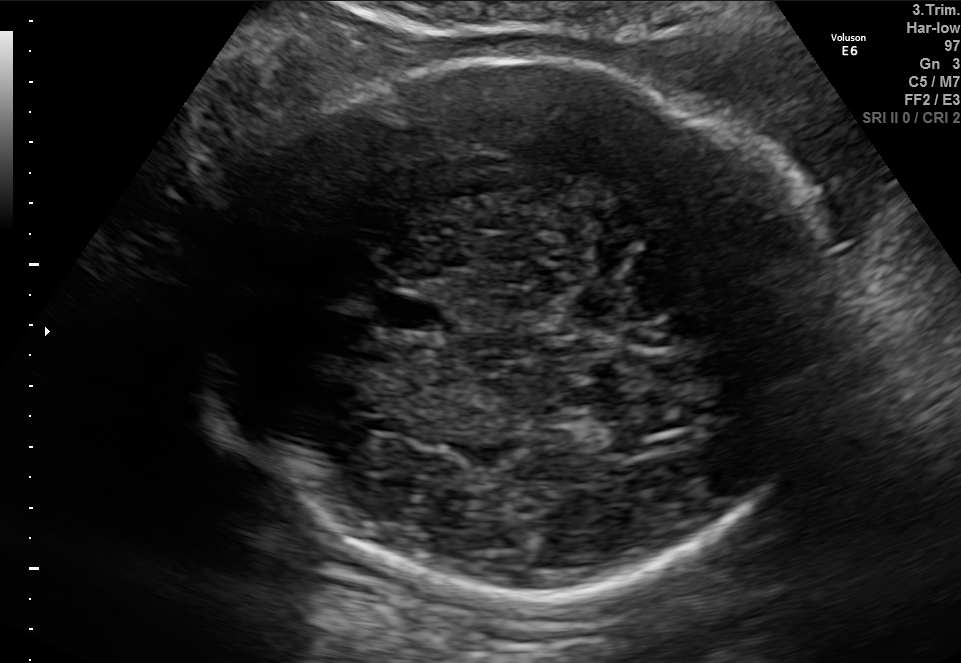
In this fetal brain, trans-thalamic plane, give bounding boxes for the head outline, cavum septum pellucidum (CSP), and lateral ventricle (LV), where visible.

Head: [197,56,838,593]
CSP: [376,292,453,332]